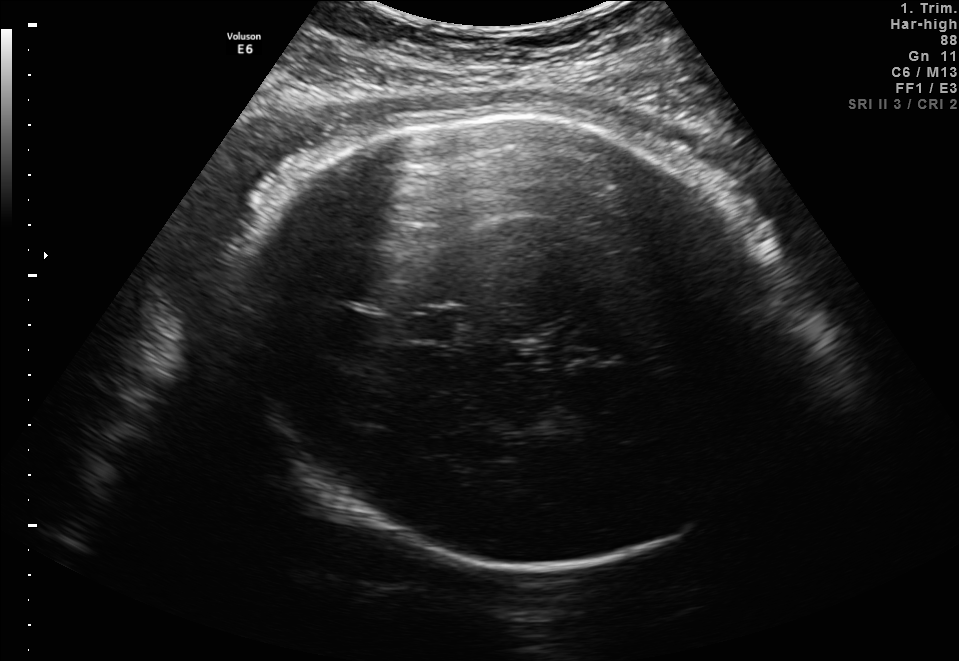
In this fetal brain, trans-thalamic plane, give bounding boxes for the head outline, cavum septum pellucidum (CSP), and lateral ventricle (LV), where visible.

Head: [236,118,785,565]
CSP: [402,308,460,339]